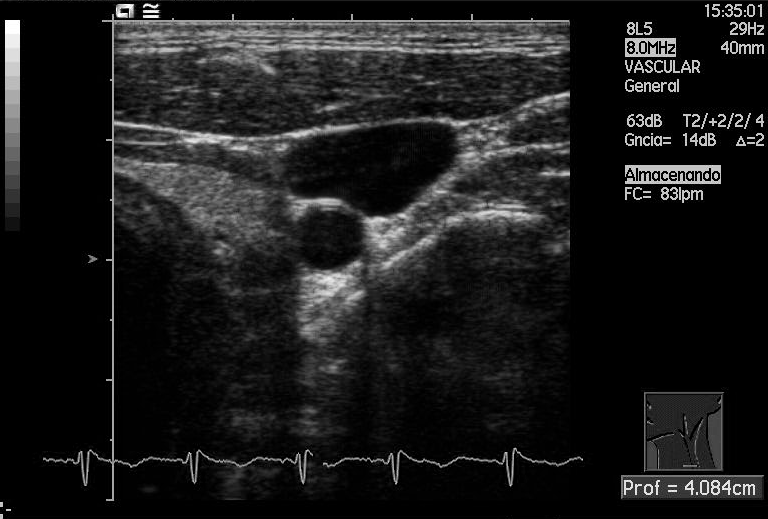
Identify the standard plane in this ultrasound image: fetal abdomen, fetal brain, fetal femur, fetal thorax, maternal cervix, or other. If it's fetal brain and one of the three standard brain planes (trans-thalamic, trans-cerebellum, trans-ventricular), name which.

Other